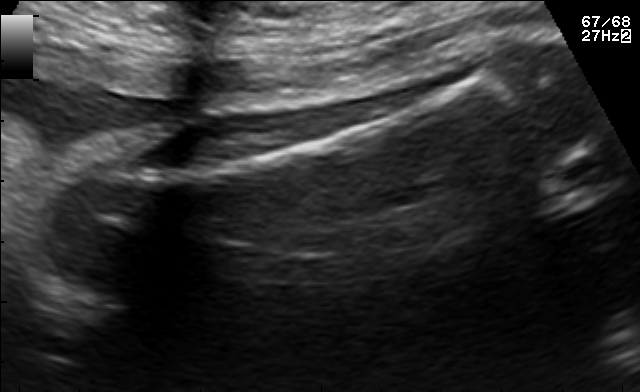
Identify the standard plane in this ultrasound image: fetal abdomen, fetal brain, fetal femur, fetal thorax, maternal cervix, or other. If it's fetal brain and one of the three standard brain planes (trans-thalamic, trans-cerebellum, trans-ventricular), name which.

Fetal femur